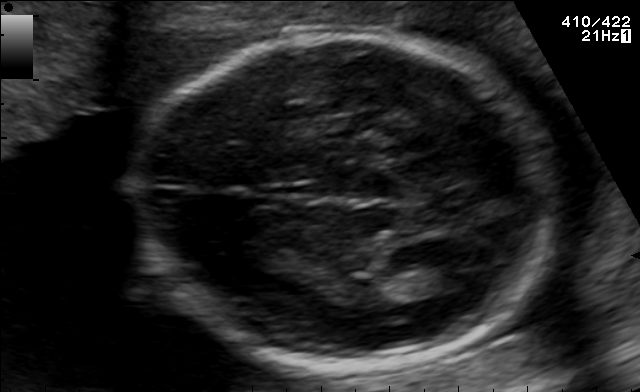
Identify the standard plane in this ultrasound image: fetal abdomen, fetal brain, fetal femur, fetal thorax, maternal cervix, or other. If it's fetal brain and one of the three standard brain planes (trans-thalamic, trans-cerebellum, trans-ventricular), name which.

Fetal brain (trans-thalamic plane)